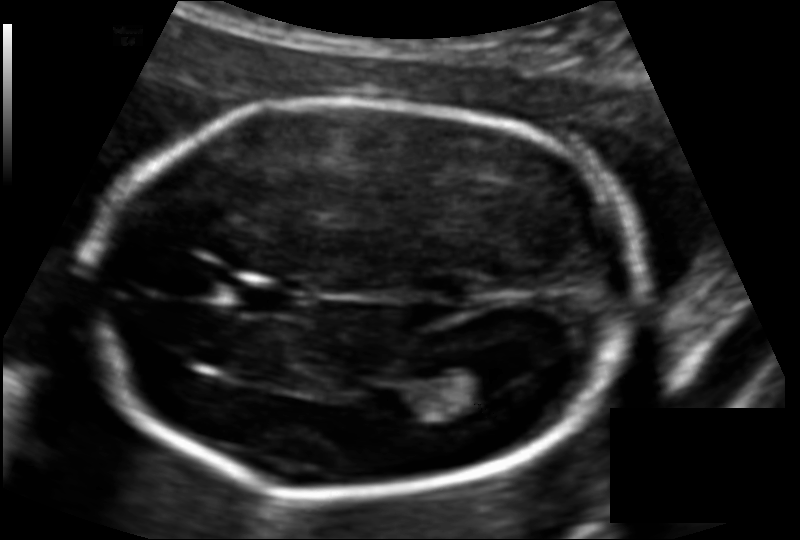
From this fetal ultrasound, estimate the head circumference (image width 93.9 mm).

Head circumference: 179.9 mm.